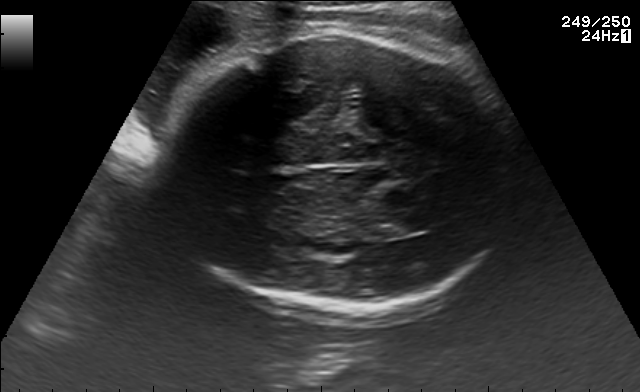
Fetal brain, trans-thalamic plane. Locate the lateral ventricle.

Lateral ventricle: [370,211,426,241]